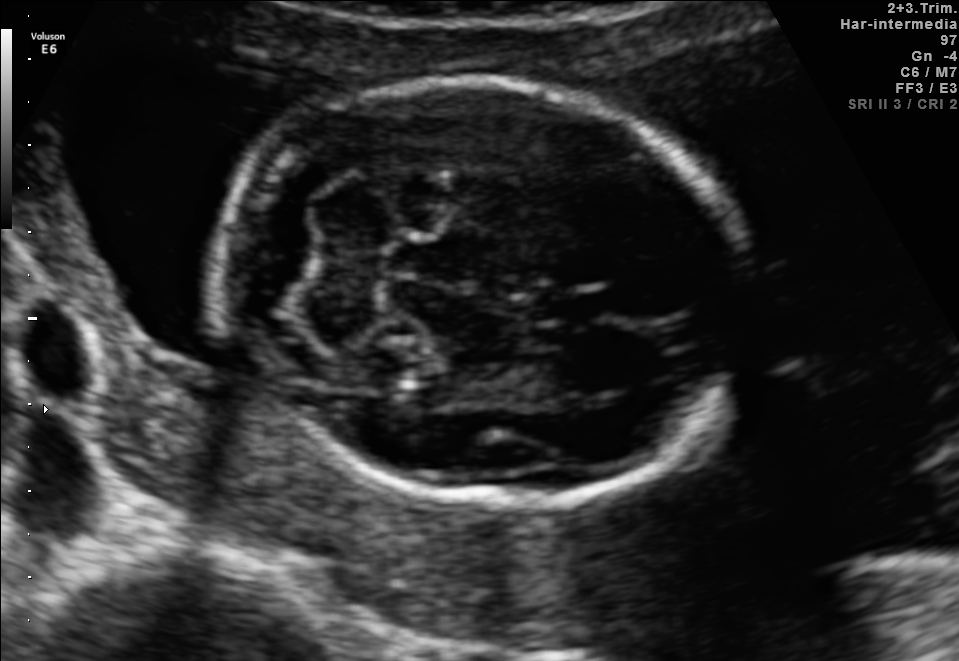
Fetal brain, trans-cerebellum plane. Give [x1,y1,x2,y2] bounding boxes for each visible structure among: fetal head, CSP, LV.

Head: [213,80,746,501]
CSP: [536,287,603,328]